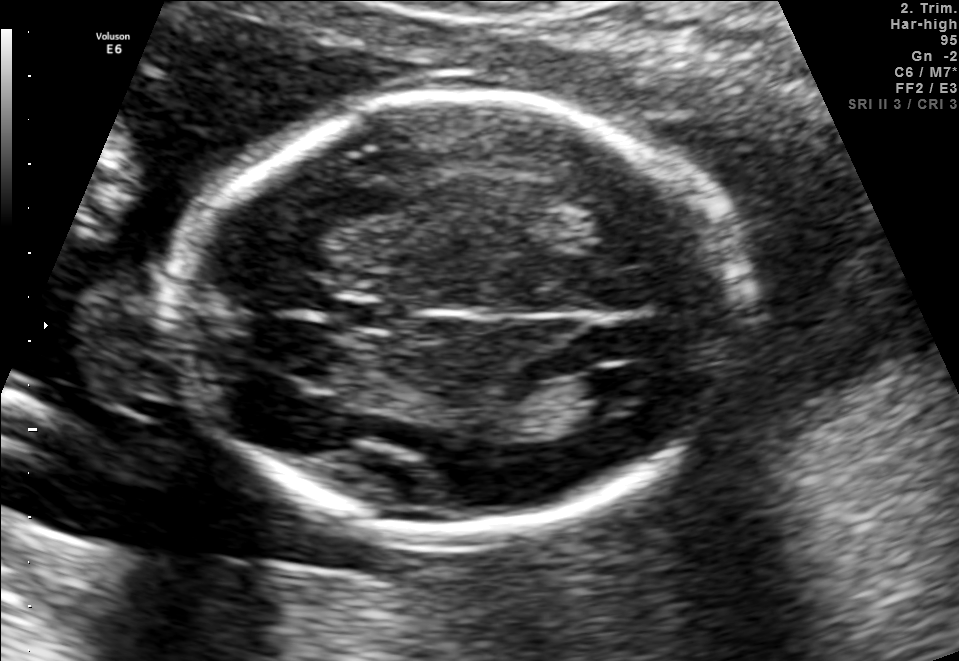
In this fetal brain, trans-ventricular plane, give the bounding box of the cavum septum pellucidum.

[342,302,389,330]